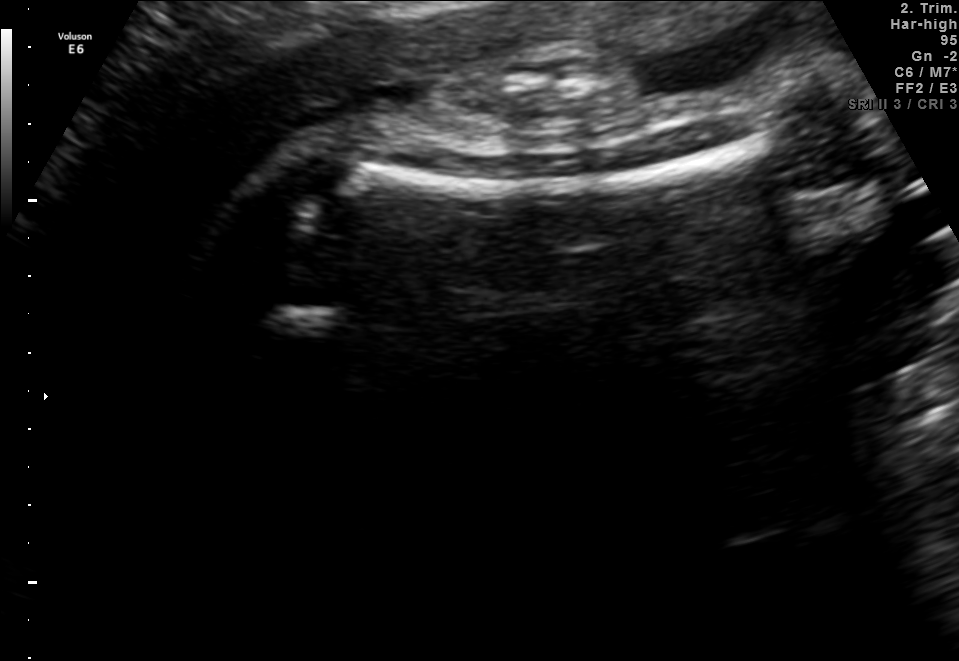
Identify the standard plane in this ultrasound image: fetal abdomen, fetal brain, fetal femur, fetal thorax, maternal cervix, or other. If it's fetal brain and one of the three standard brain planes (trans-thalamic, trans-cerebellum, trans-ventricular), name which.

Fetal femur